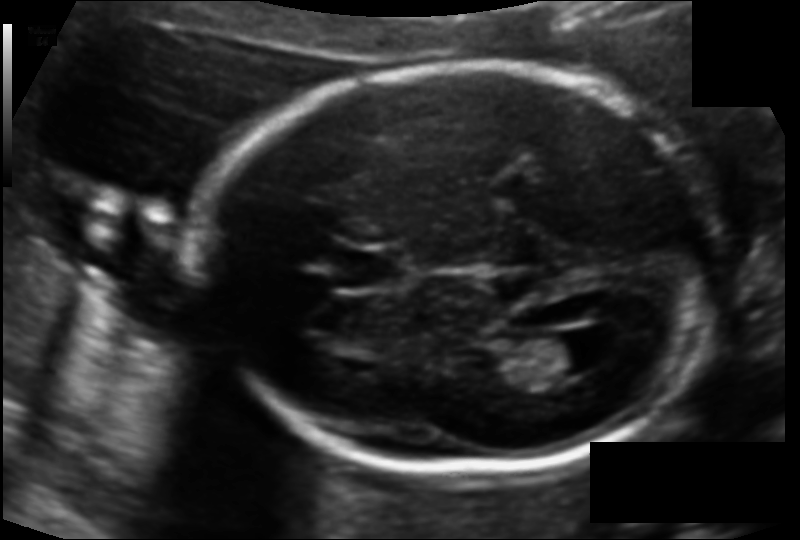
Fetal head ultrasound. Image width: 94.2 mm. Where is the lateral ventricle?

Lateral ventricle bounding box: [524,325,609,384]